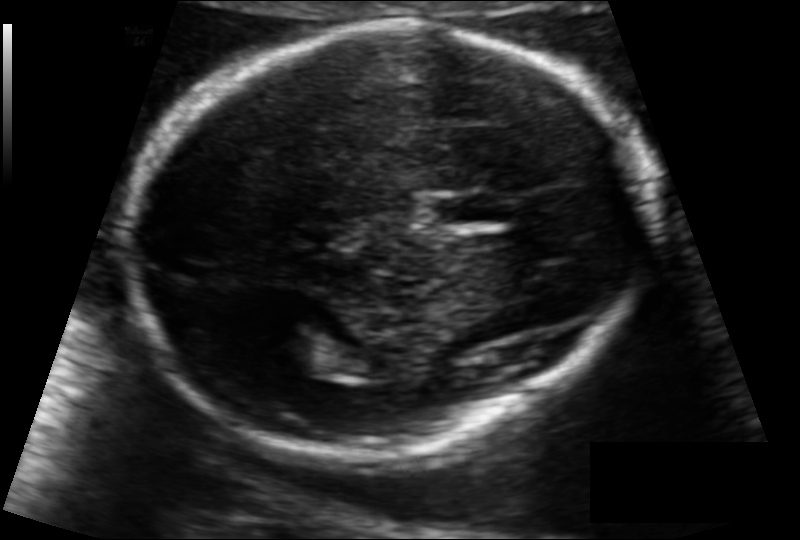
Fetal head ultrasound. Image width: 88.7 mm. Locate the lateral ventricle.

Lateral ventricle: [270,334,330,377]